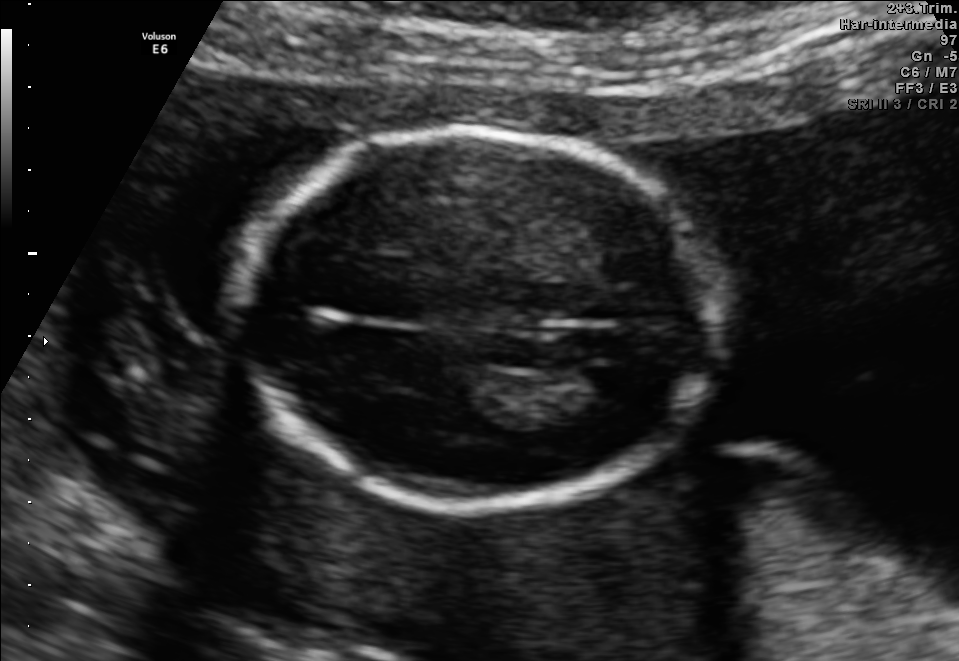
Fetal brain, trans-ventricular plane. Where is the fetal head?

Head bounding box: [226,122,737,515]